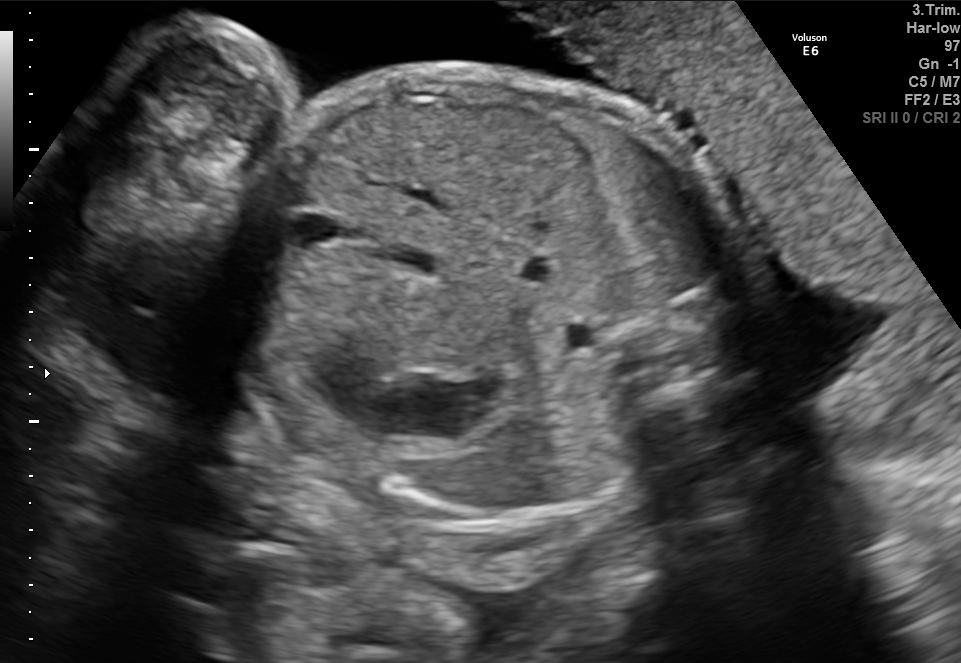
This is a 2D ultrasound frame. Does it show fetal abdomen, fetal brain, fetal femur, fetal thorax, maternal cervix, or other? If it's fetal brain and one of the three standard brain planes (trans-thalamic, trans-cerebellum, trans-ventricular), name which.

Fetal abdomen